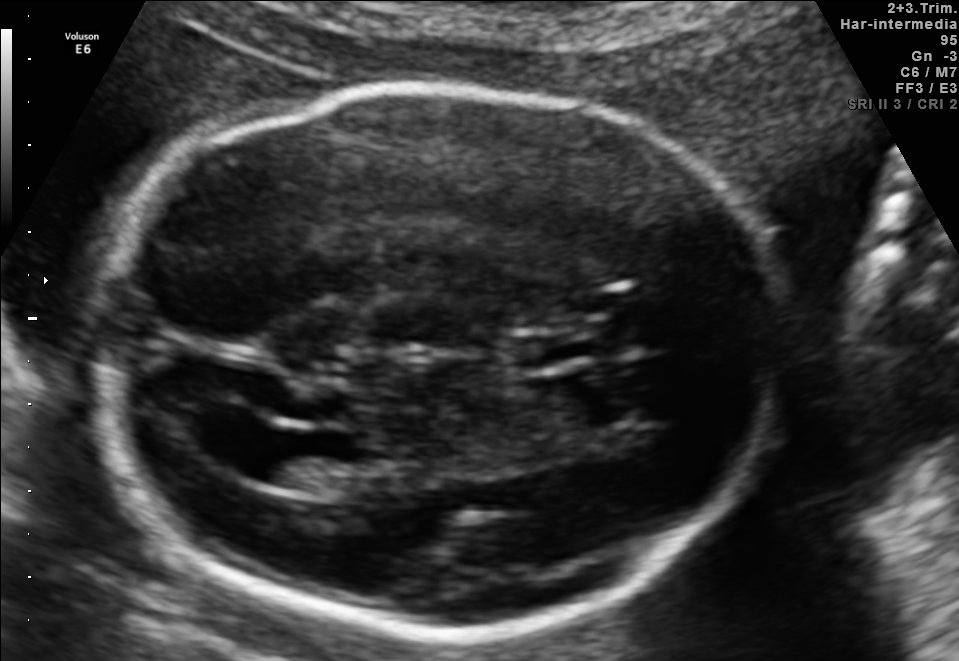
Fetal brain, trans-ventricular plane. Locate the fetal head and, if visible, the cavum septum pellucidum (CSP) and lateral ventricle (LV). Give bounding boxes as [x1,y1,x2,y2].

Head: [78,77,803,644]
CSP: [499,323,626,375]
Lateral ventricle: [198,405,307,491]